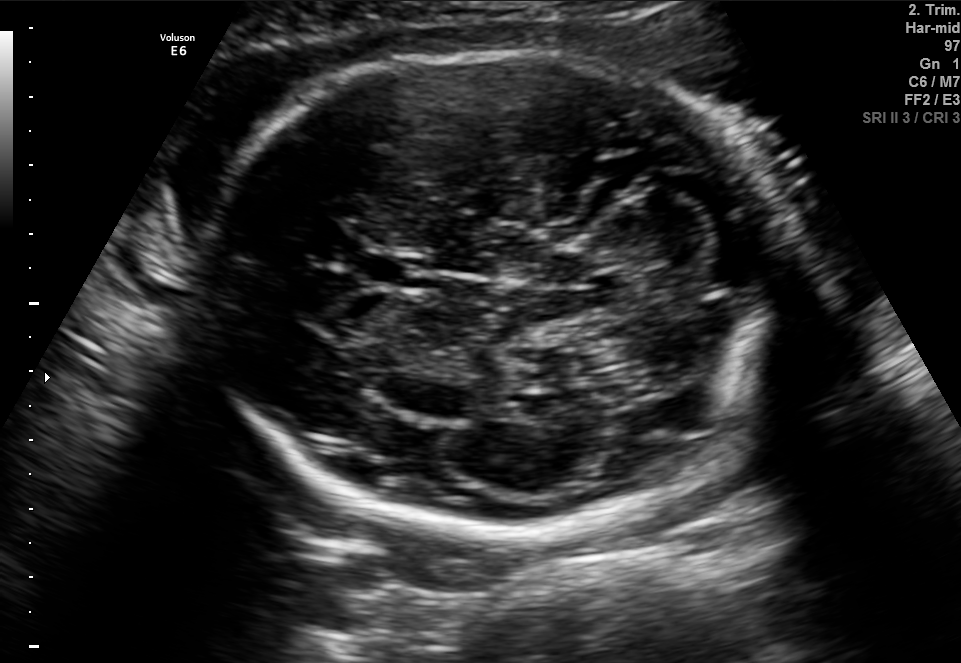
In this fetal brain, trans-cerebellum plane, give bounding boxes for the head outline, cavum septum pellucidum (CSP), and lateral ventricle (LV), where visible.

Head: [207,53,786,530]
CSP: [360,249,428,290]